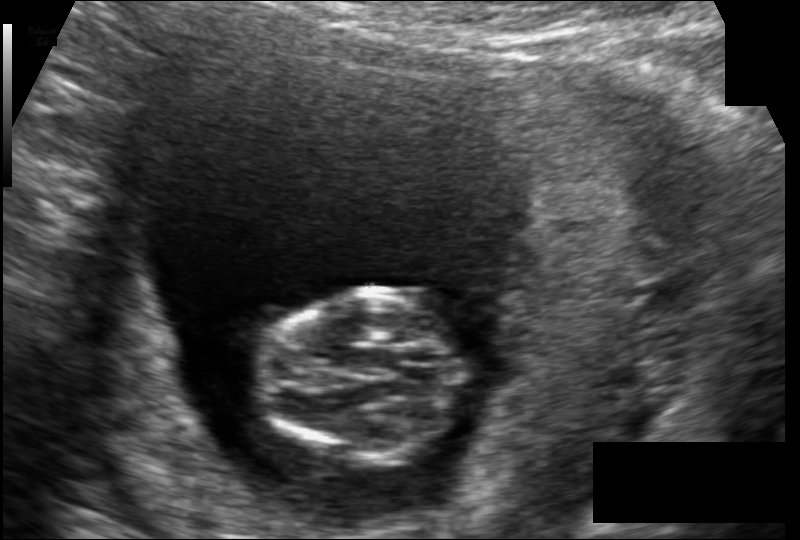
Fetal head ultrasound. Image width: 93.8 mm. Give [x1,y1,x2,y2] bounding boxes for each visible structure among: fetal head, CSP, LV.

Head: [261,289,464,465]